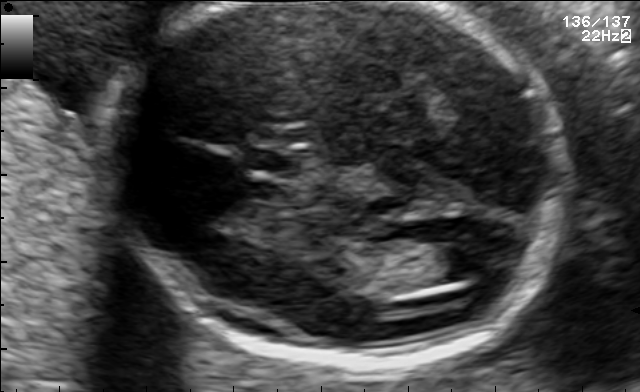
Fetal brain, trans-ventricular plane. Where is the cavum septum pellucidum?

CSP bounding box: [240,144,304,181]